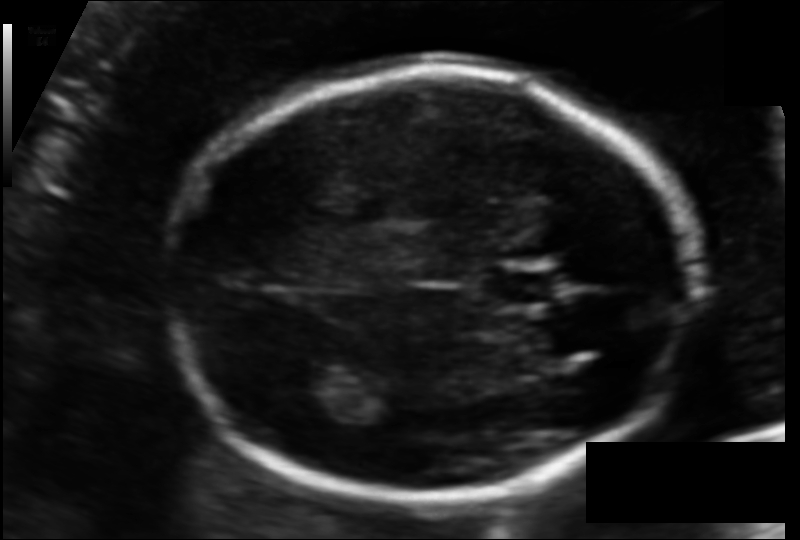
From this fetal ultrasound, estimate the head circumference (image width 86.2 mm).

Head circumference: 164.3 mm.